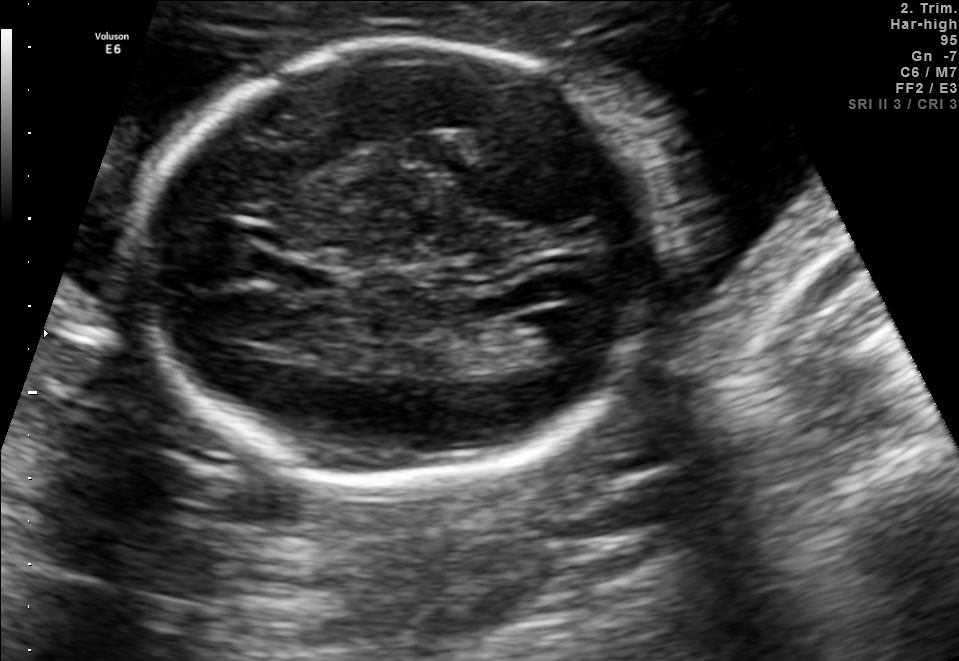
In this fetal brain, trans-ventricular plane, give the bounding box of the fetal head.

[122,33,687,488]